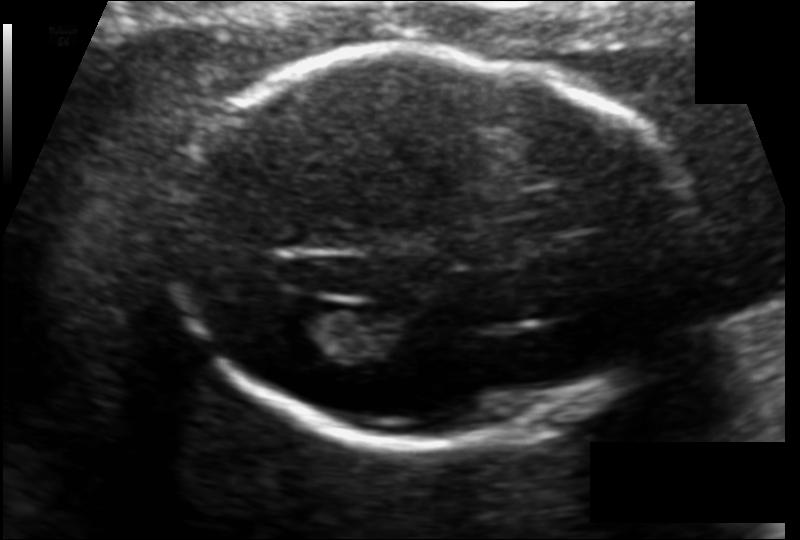
Fetal head ultrasound. Image width: 96.2 mm. Locate the fetal head.

Head: [175,49,688,450]